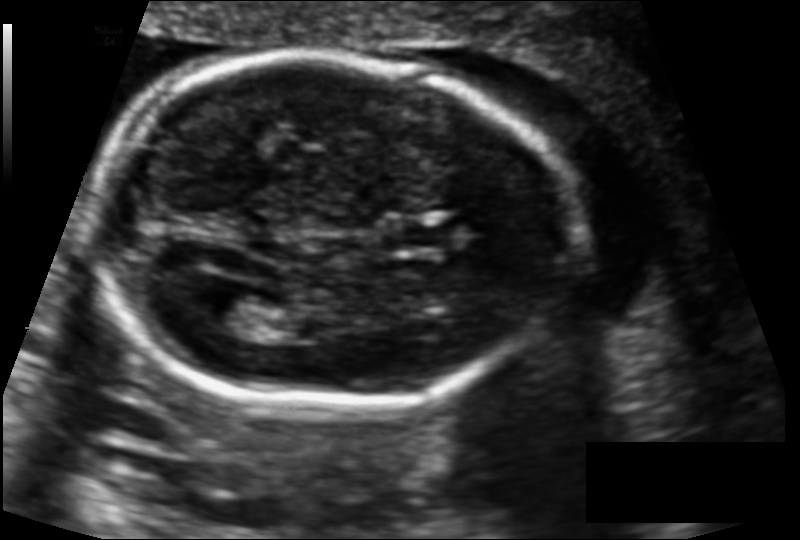
Fetal head ultrasound. Image width: 97.4 mm. Locate the lateral ventricle.

Lateral ventricle: [202,282,271,339]